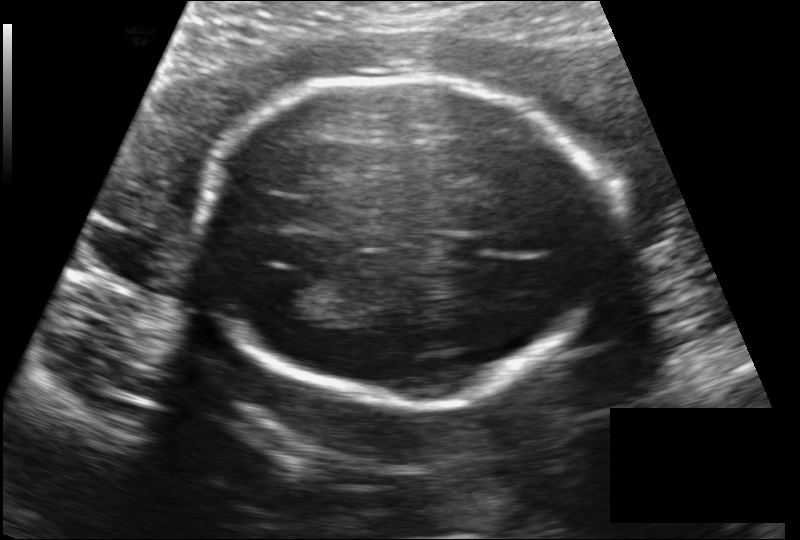
Fetal head ultrasound. Image width: 119.2 mm. Locate the lateral ventricle.

Lateral ventricle: [264,276,320,318]